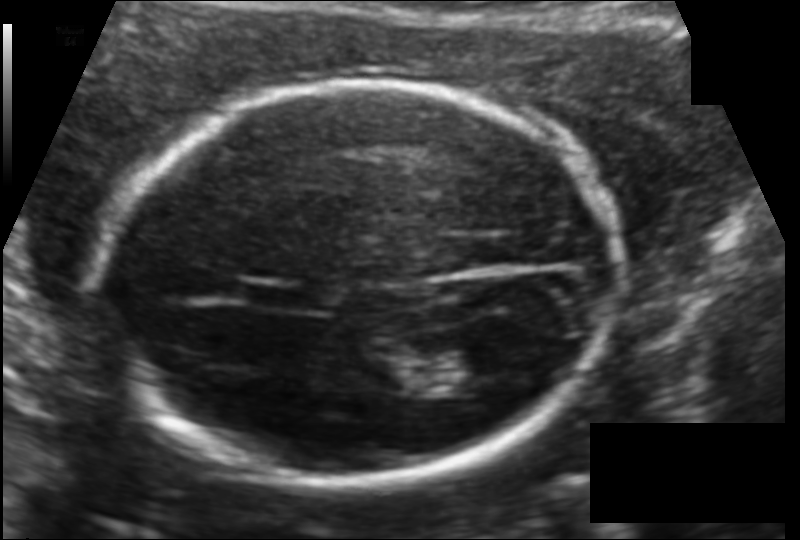
What is the fetal head circumference? Image width is 96.7 mm.

182.2 mm